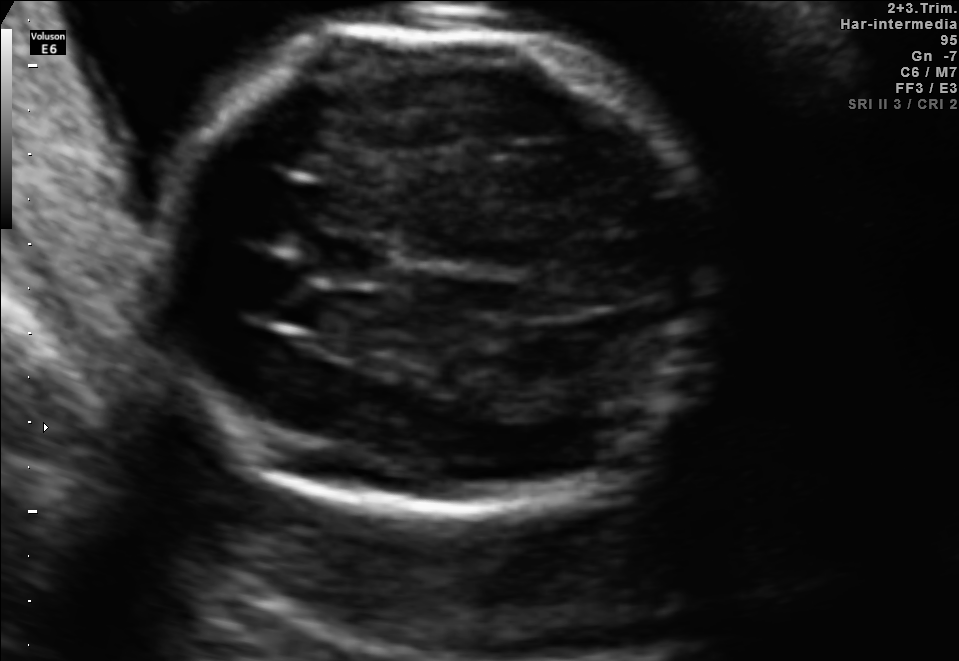
Fetal brain, trans-thalamic plane. Where is the cavum septum pellucidum?

CSP bounding box: [312,235,388,282]